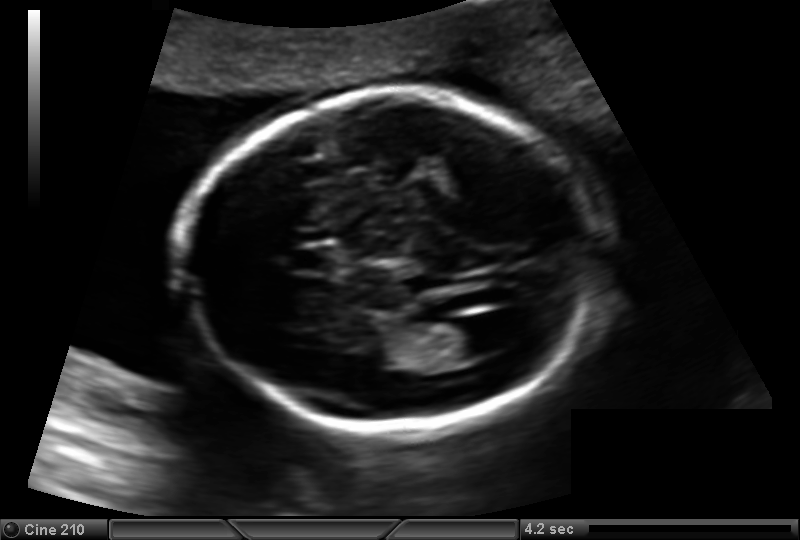
From this fetal ultrasound, estimate the head circumference (image width 109.7 mm).

Head circumference: 168.1 mm.